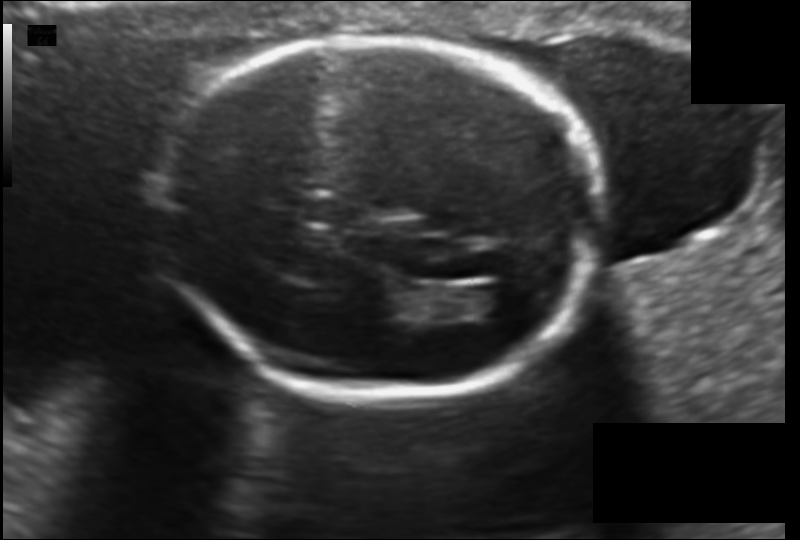
Measure the fetal head circumference shown in this ultrasound image. Image width: 104.2 mm.

Head circumference: 169.9 mm.